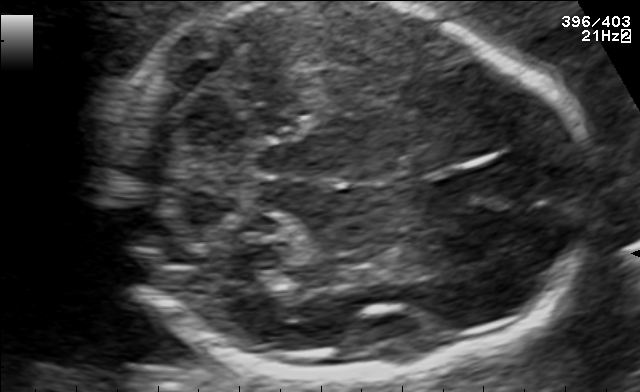
Classify this ultrasound image as one of these — fetal abdomen, fetal brain, fetal femur, fetal thorax, maternal cervix, or other. If it's fetal brain and one of the three standard brain planes (trans-thalamic, trans-cerebellum, trans-ventricular), name which.

Fetal brain (trans-cerebellum plane)